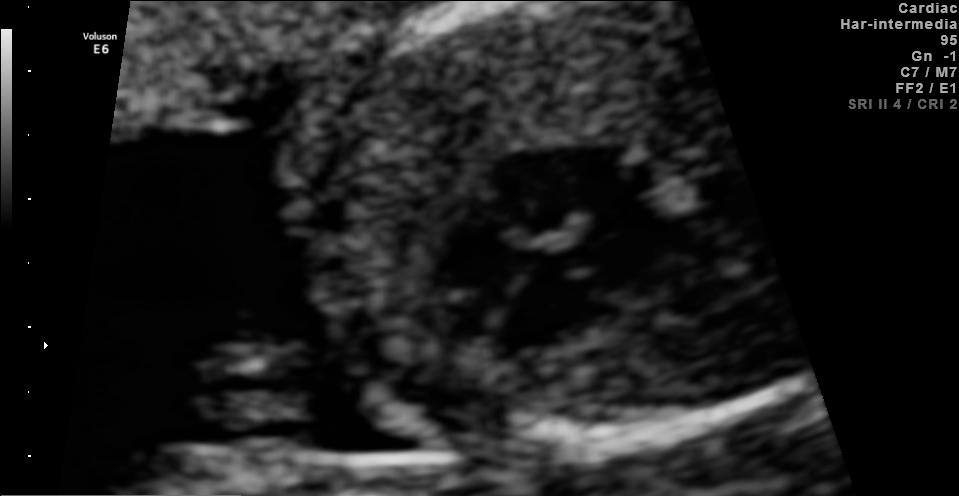
Which standard ultrasound plane is shown: fetal abdomen, fetal brain, fetal femur, fetal thorax, maternal cervix, or other? If it's fetal brain and one of the three standard brain planes (trans-thalamic, trans-cerebellum, trans-ventricular), name which.

Fetal thorax